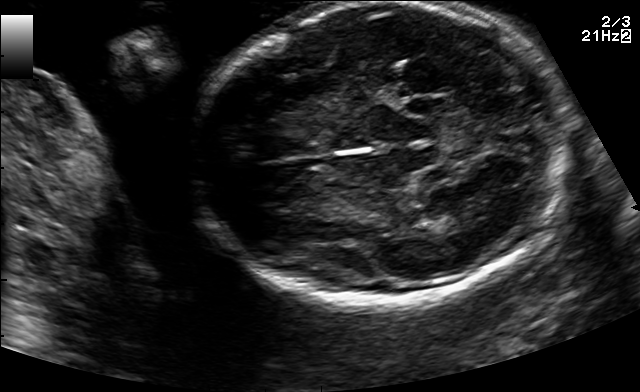
In this fetal brain, trans-thalamic plane, give bounding boxes for the head outline, cavum septum pellucidum (CSP), and lateral ventricle (LV), where visible.

Head: [192,3,573,301]